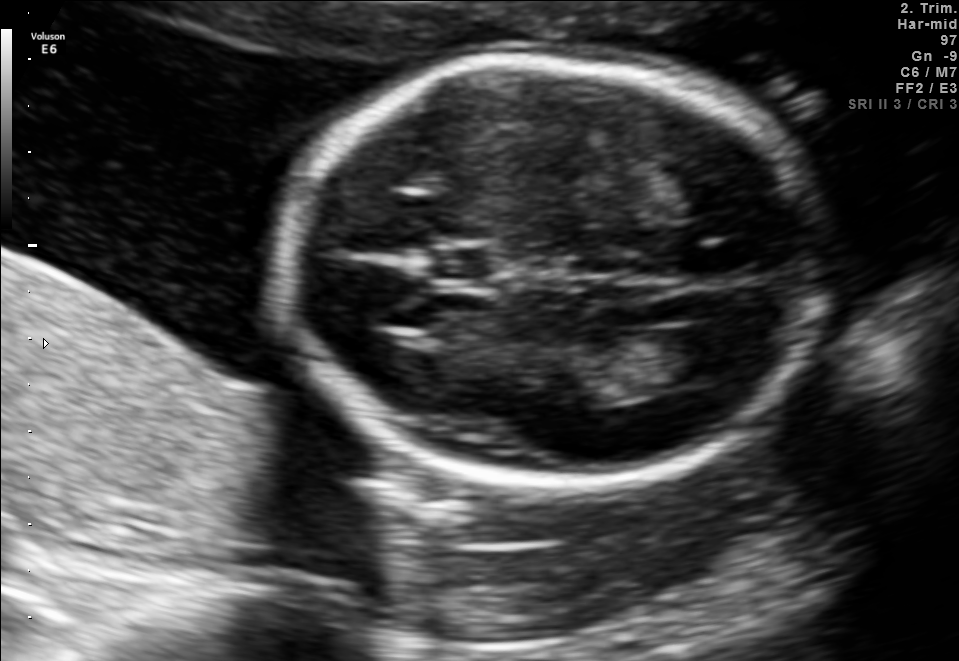
Which standard ultrasound plane is shown: fetal abdomen, fetal brain, fetal femur, fetal thorax, maternal cervix, or other? If it's fetal brain and one of the three standard brain planes (trans-thalamic, trans-cerebellum, trans-ventricular), name which.

Fetal brain (trans-ventricular plane)